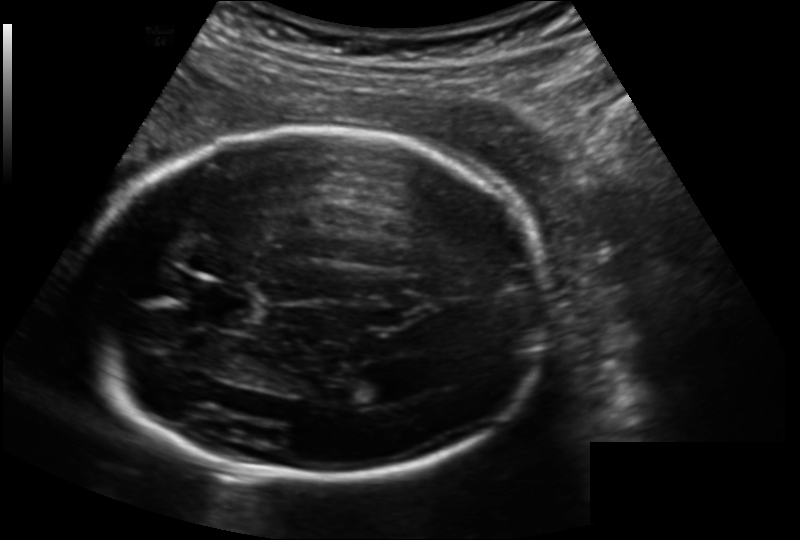
Estimate the fetal head circumference from this 2D ultrasound. Image width: 130.8 mm.

Head circumference: 219.1 mm.